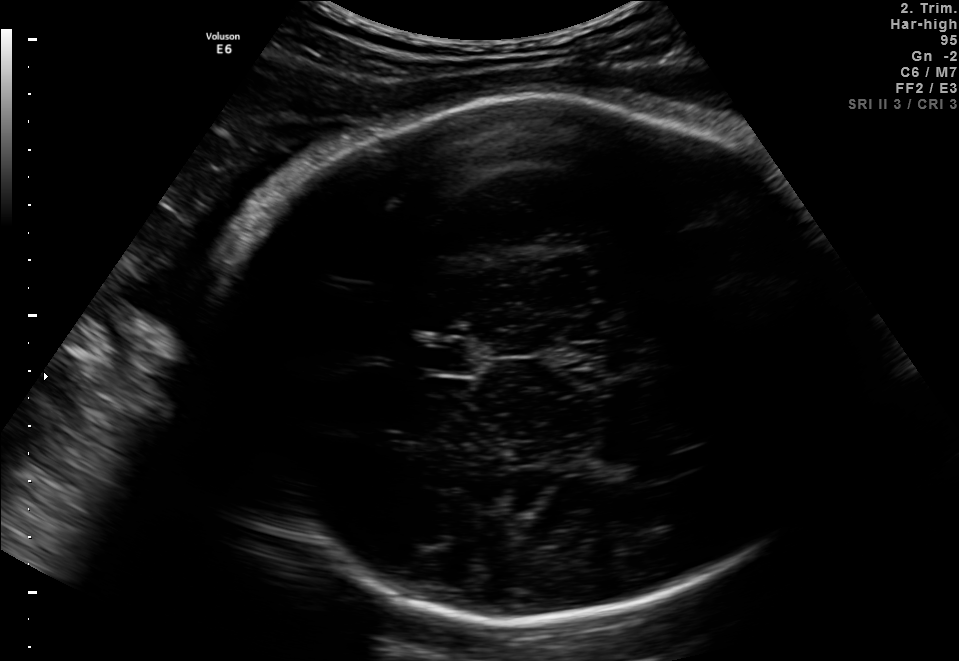
Fetal brain, trans-thalamic plane. Give [x1,y1,x2,y2] bounding boxes for each visible structure among: fetal head, CSP, LV.

Head: [204,92,851,615]
CSP: [416,339,476,376]
Lateral ventricle: [611,452,686,493]